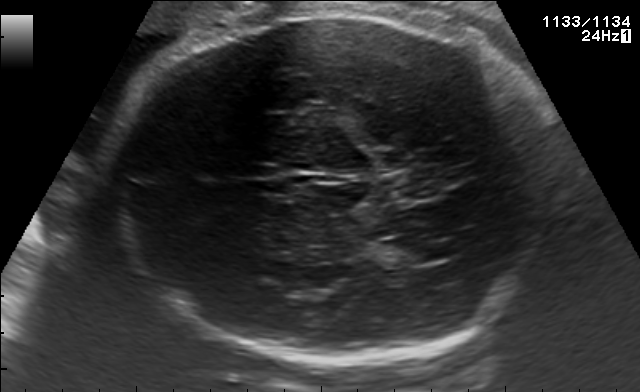
In this fetal brain, trans-ventricular plane, give the bounding box of the fetal head.

[108,11,565,365]